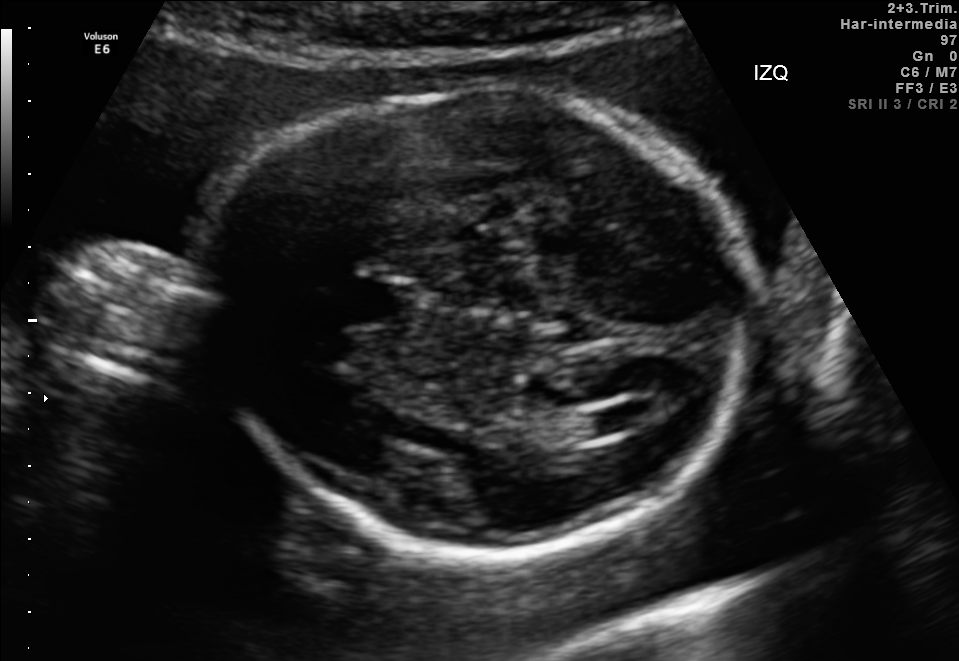
In this fetal brain, trans-ventricular plane, give bounding boxes for the head outline, cavum septum pellucidum (CSP), and lateral ventricle (LV), where visible.

Head: [186,78,775,565]
Lateral ventricle: [589,398,649,438]